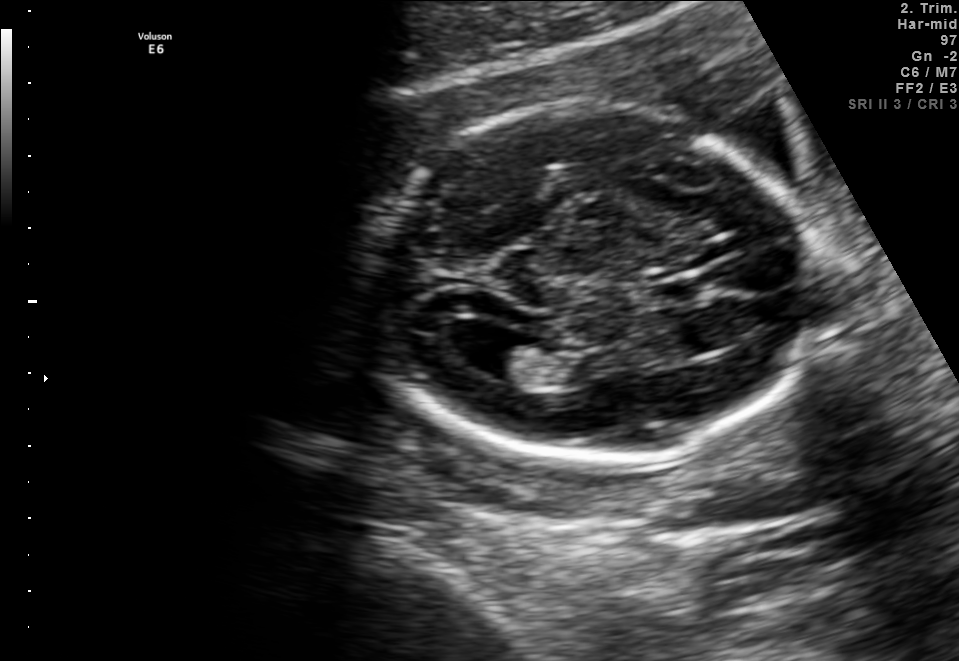
In this fetal brain, trans-ventricular plane, give the bounding box of the fetal head.

[358,104,831,475]